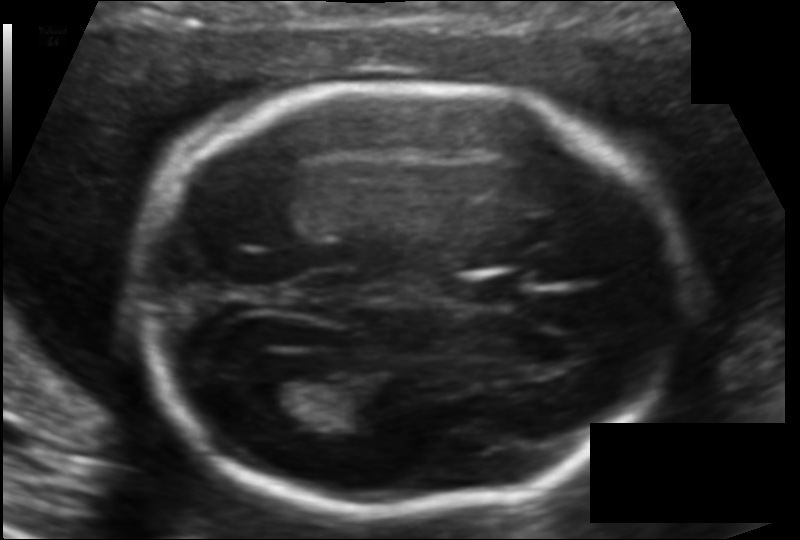
Fetal head ultrasound. Image width: 94.1 mm. Locate the fetal head.

Head: [135,82,675,509]